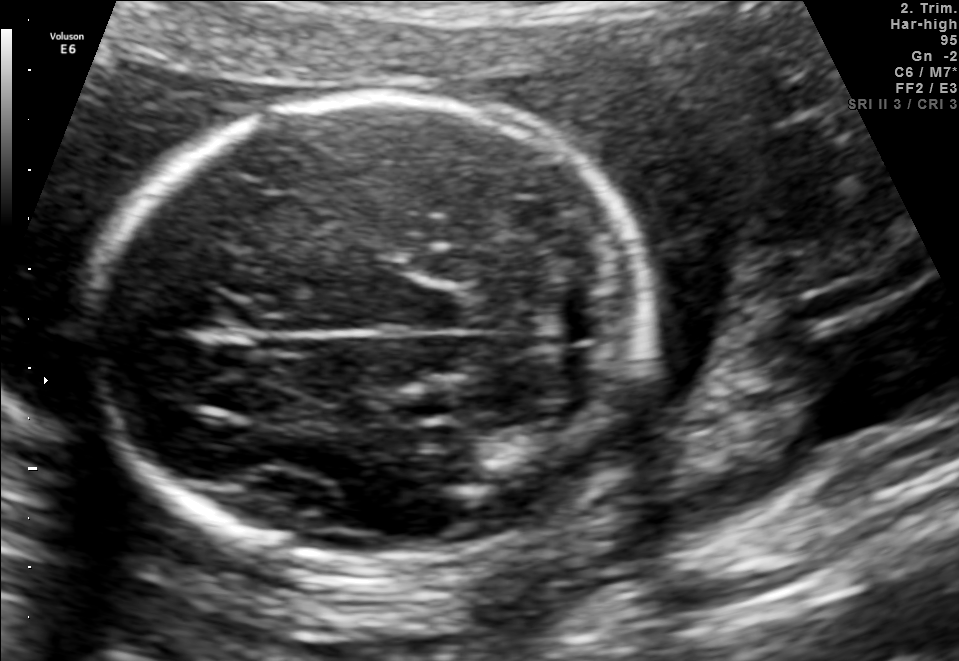
Fetal brain, trans-cerebellum plane. Locate the fetal head and, if visible, the cavum septum pellucidum (CSP) and lateral ventricle (LV). Give bounding boxes as [x1,y1,x2,y2].

Head: [98,89,647,566]